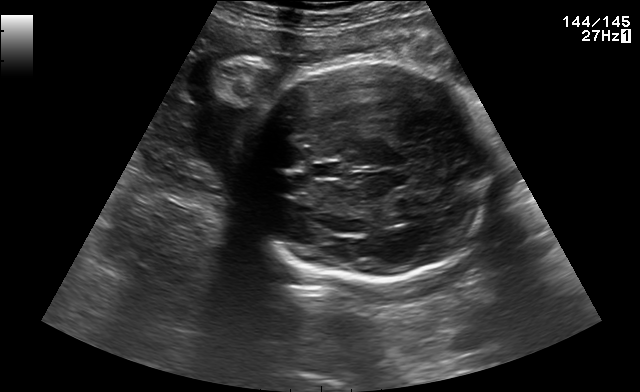
In this fetal brain, trans-thalamic plane, give bounding boxes for the head outline, cavum septum pellucidum (CSP), and lateral ventricle (LV), where visible.

Head: [238,64,500,279]
CSP: [312,161,344,179]